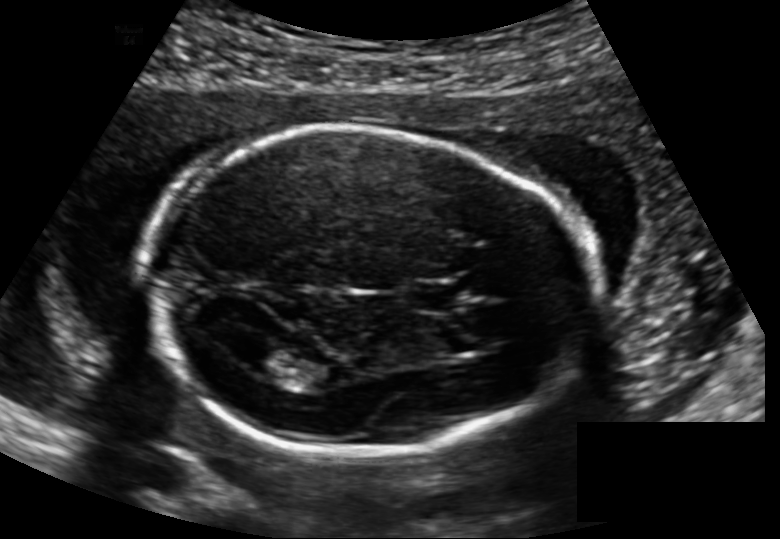
In this fetal head ultrasound, give the bounding box of the lateral ventricle. Image width: 115.4 mm.

[239,338,295,382]